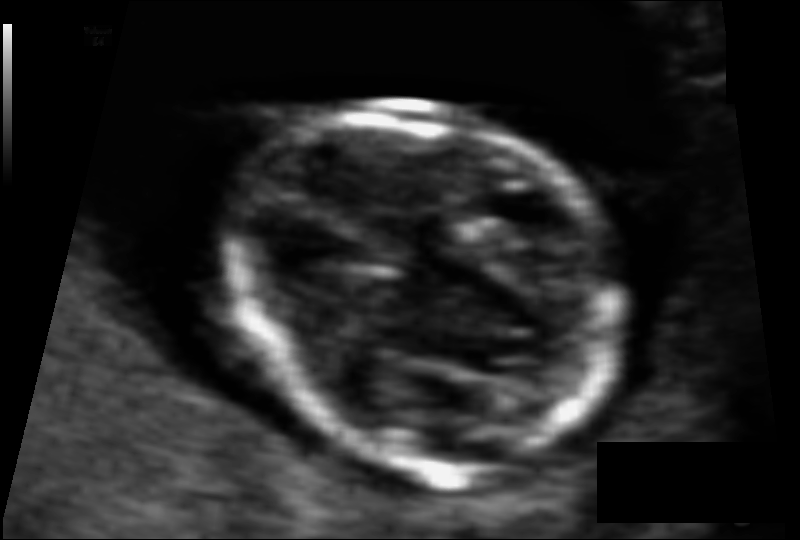
Fetal head ultrasound. Image width: 50.5 mm. Give [x1,y1,x2,y2] bounding boxes for each visible structure among: fetal head, CSP, LV.

Head: [231,100,624,472]